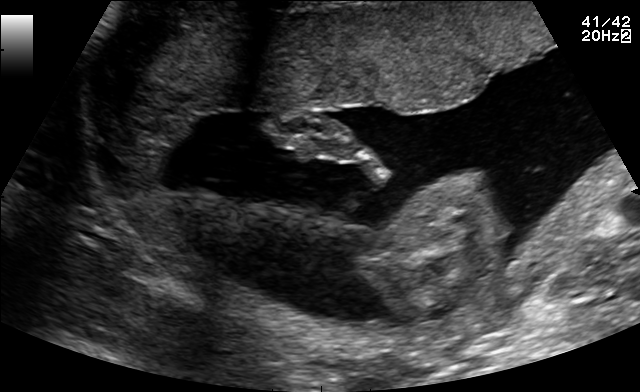
Identify the standard plane in this ultrasound image: fetal abdomen, fetal brain, fetal femur, fetal thorax, maternal cervix, or other. If it's fetal brain and one of the three standard brain planes (trans-thalamic, trans-cerebellum, trans-ventricular), name which.

Other